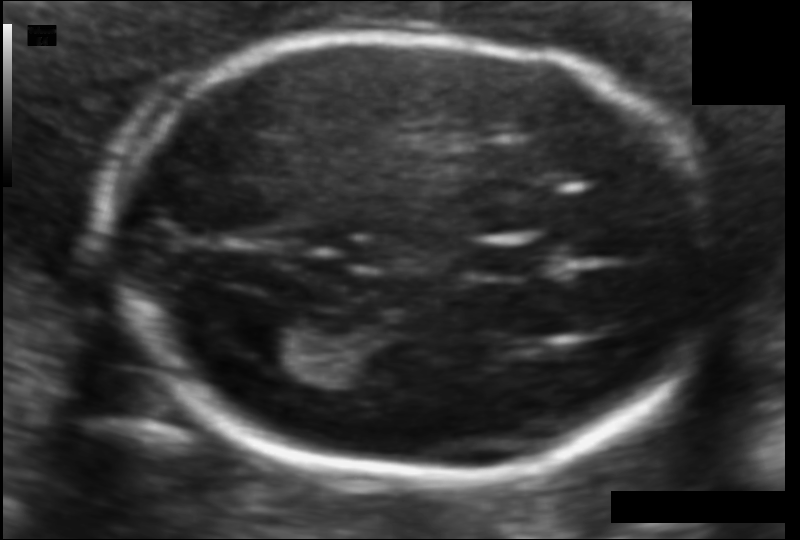
In this fetal head ultrasound, give bounding boxes for the head outline, cavum septum pellucidum (CSP), and lateral ventricle (LV), where visible. Image width: 75.5 mm.

Head: [107,35,720,477]
CSP: [471,240,539,279]
Lateral ventricle: [235,304,334,382]